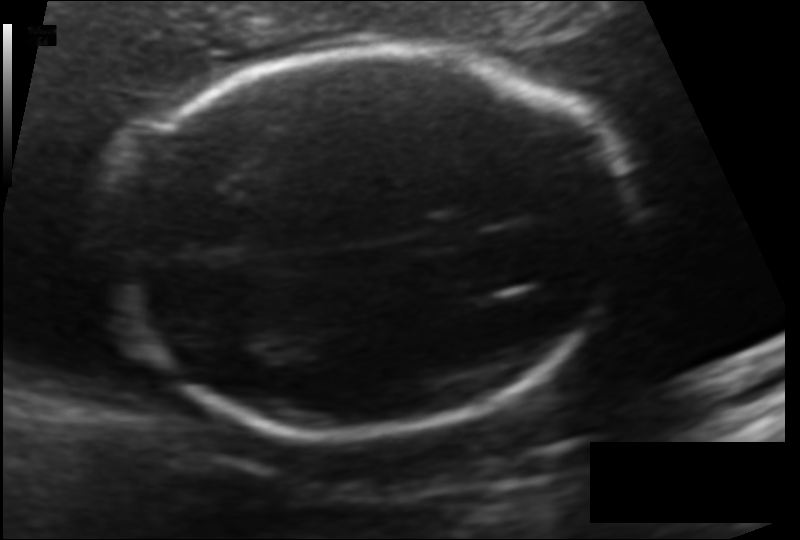
From this fetal ultrasound, estimate the head circumference (image width 97.8 mm).

Head circumference: 178.7 mm.